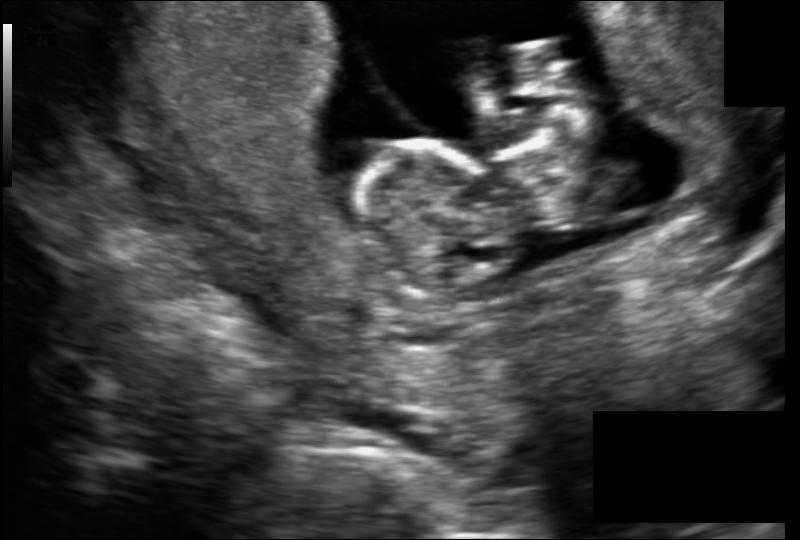
Fetal head ultrasound. Image width: 97.2 mm. Where is the fetal head?

Head bounding box: [355,139,510,297]